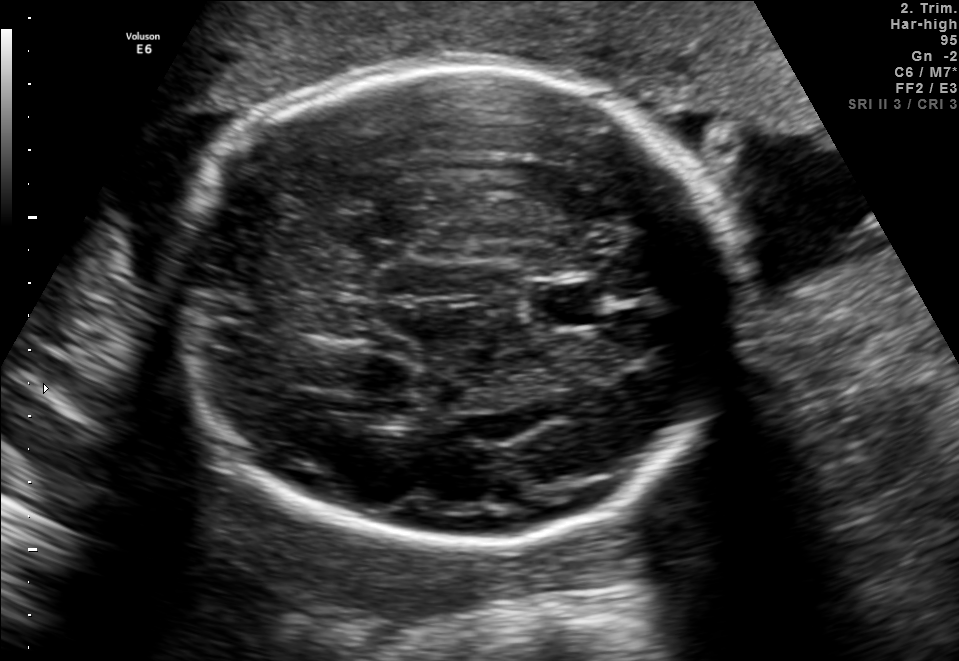
Fetal brain, trans-thalamic plane. Locate the fetal head.

Head: [174,64,731,547]